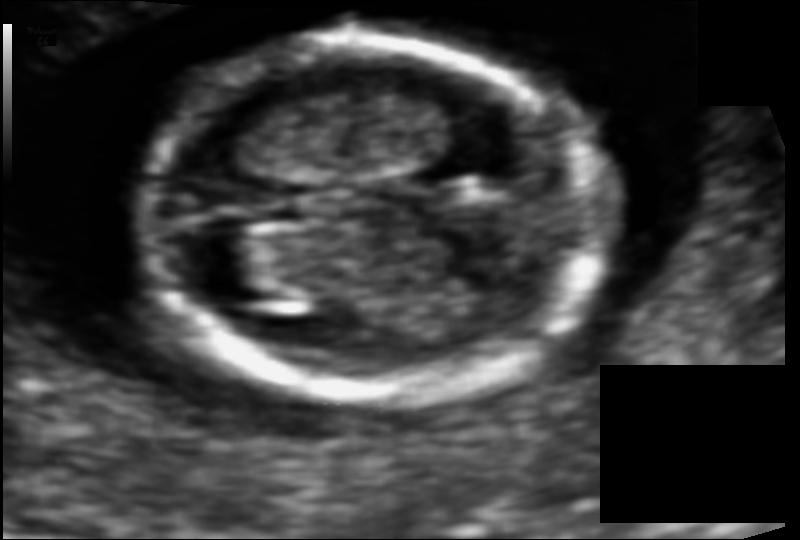
In this fetal head ultrasound, give bounding boxes for the head outline, cavum septum pellucidum (CSP), and lateral ventricle (LV), where visible. Image width: 59.6 mm.

Head: [139,43,604,397]